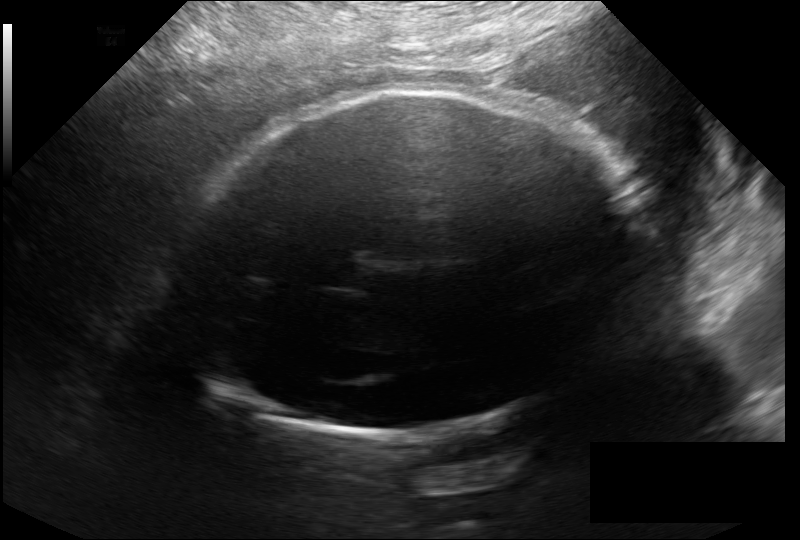
Fetal head ultrasound. Image width: 196.9 mm. Give [x1,y1,x2,y2] bounding boxes for each visible structure among: fetal head, CSP, LV.

Head: [180,90,626,435]